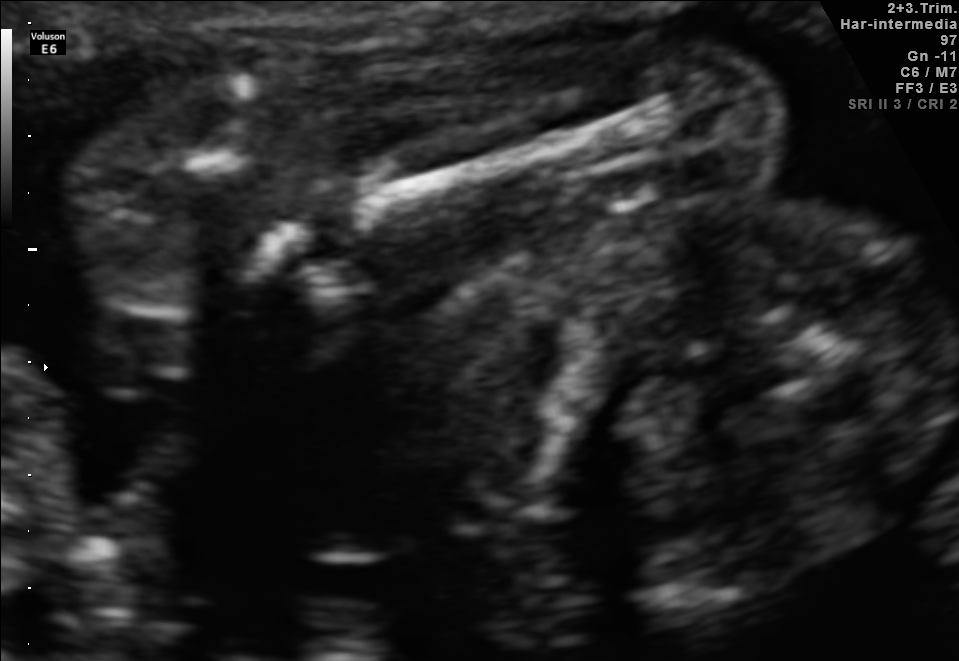
Classify this ultrasound image as one of these — fetal abdomen, fetal brain, fetal femur, fetal thorax, maternal cervix, or other. If it's fetal brain and one of the three standard brain planes (trans-thalamic, trans-cerebellum, trans-ventricular), name which.

Other